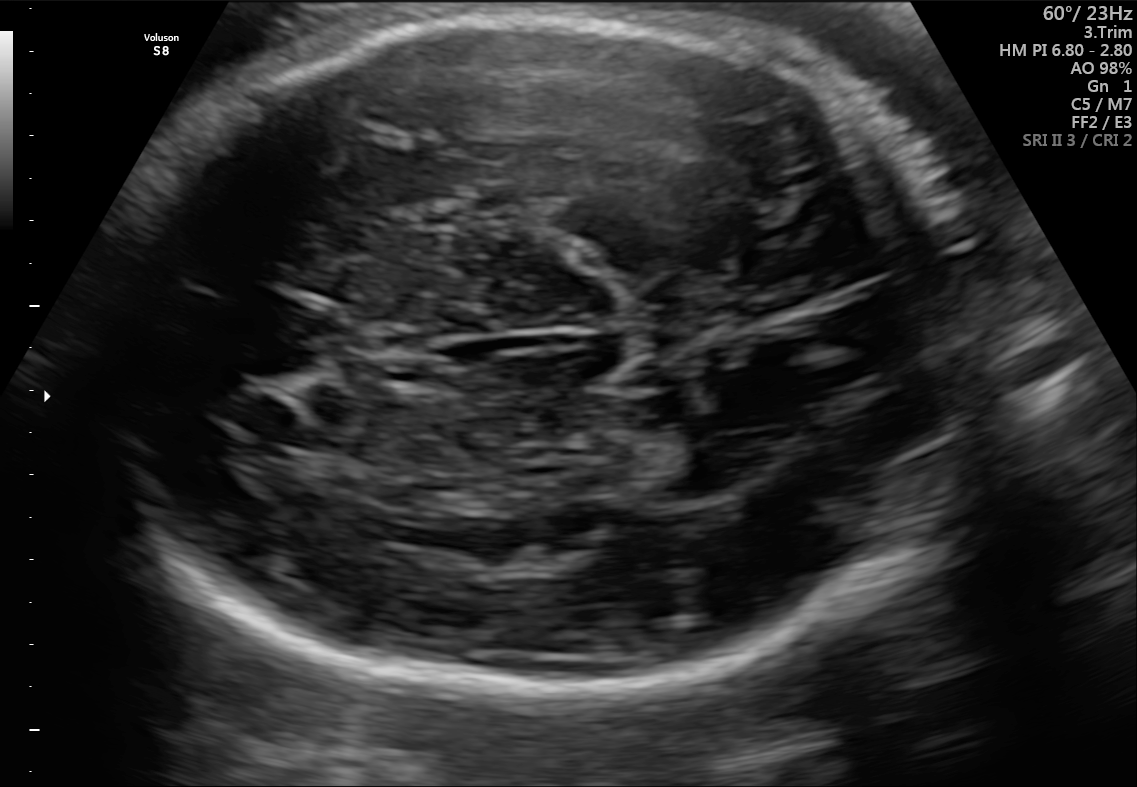
Fetal brain, trans-thalamic plane. Give [x1,y1,x2,y2] bounding boxes for each visible structure among: fetal head, CSP, LV.

Head: [75,12,1003,701]